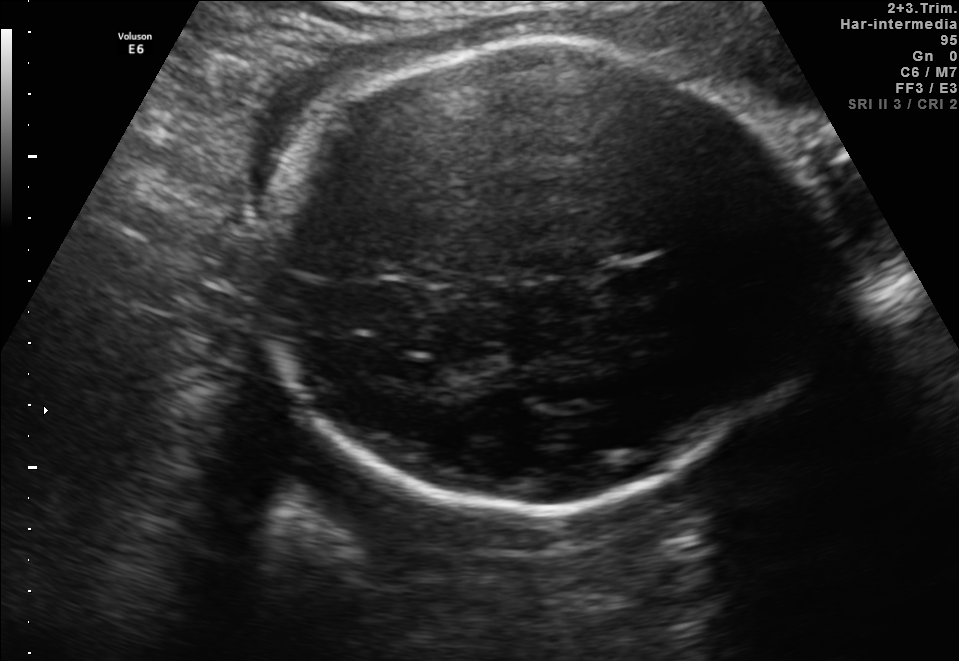
Fetal brain, trans-thalamic plane. Where is the fetal head?

Head bounding box: [247,39,820,514]